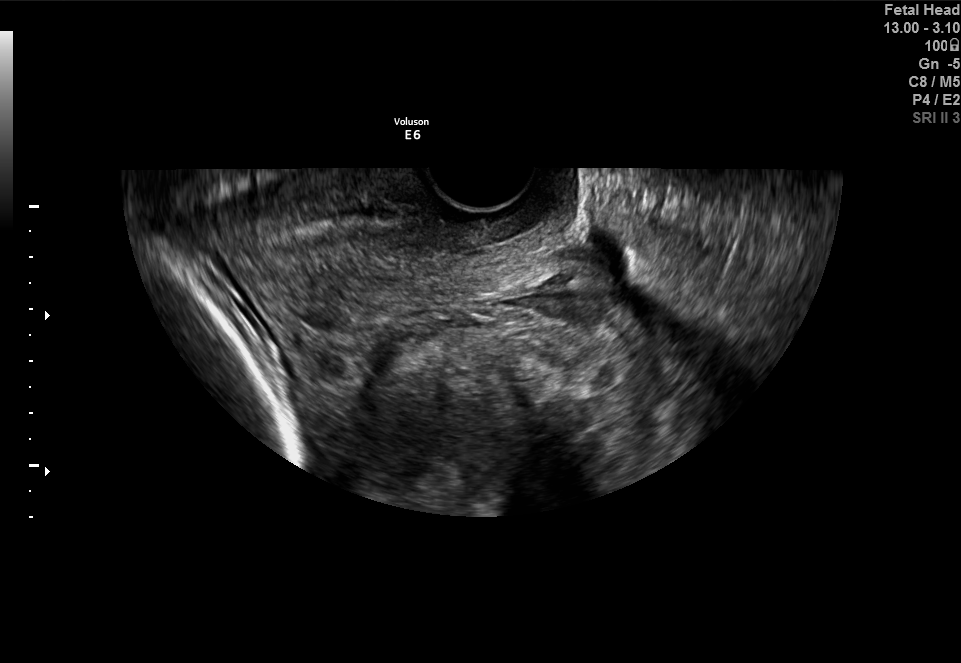
Classify this ultrasound image as one of these — fetal abdomen, fetal brain, fetal femur, fetal thorax, maternal cervix, or other. If it's fetal brain and one of the three standard brain planes (trans-thalamic, trans-cerebellum, trans-ventricular), name which.

Maternal cervix